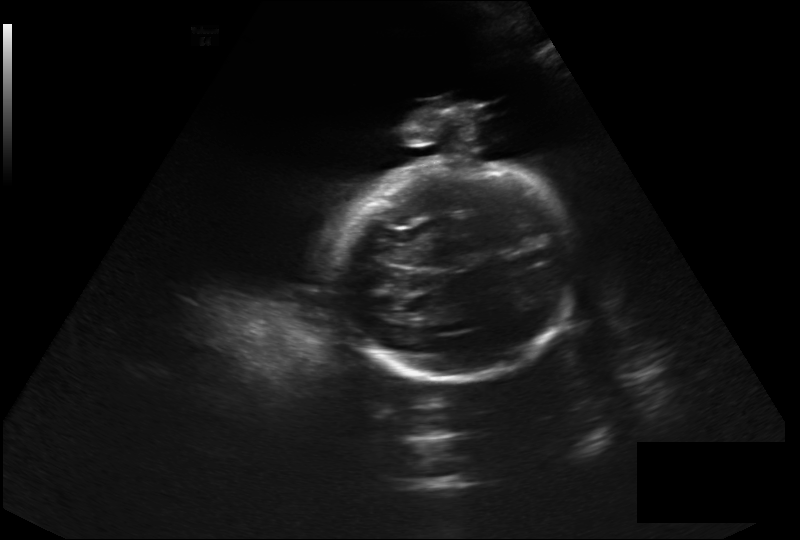
Fetal head ultrasound. Image width: 261.1 mm. Locate the fetal head.

Head: [330,159,574,382]